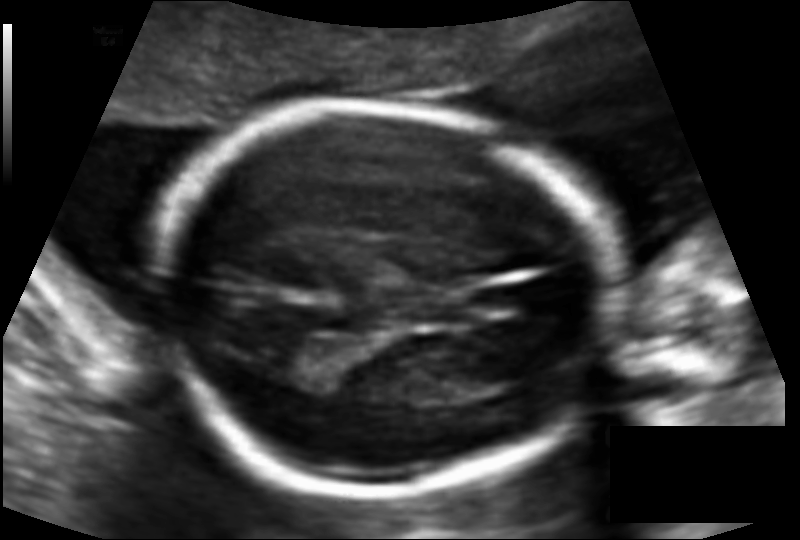
In this fetal head ultrasound, give bounding boxes for the head outline, cavum septum pellucidum (CSP), and lateral ventricle (LV), where visible. Image width: 87.7 mm.

Head: [157,107,606,492]
CSP: [412,297,467,324]